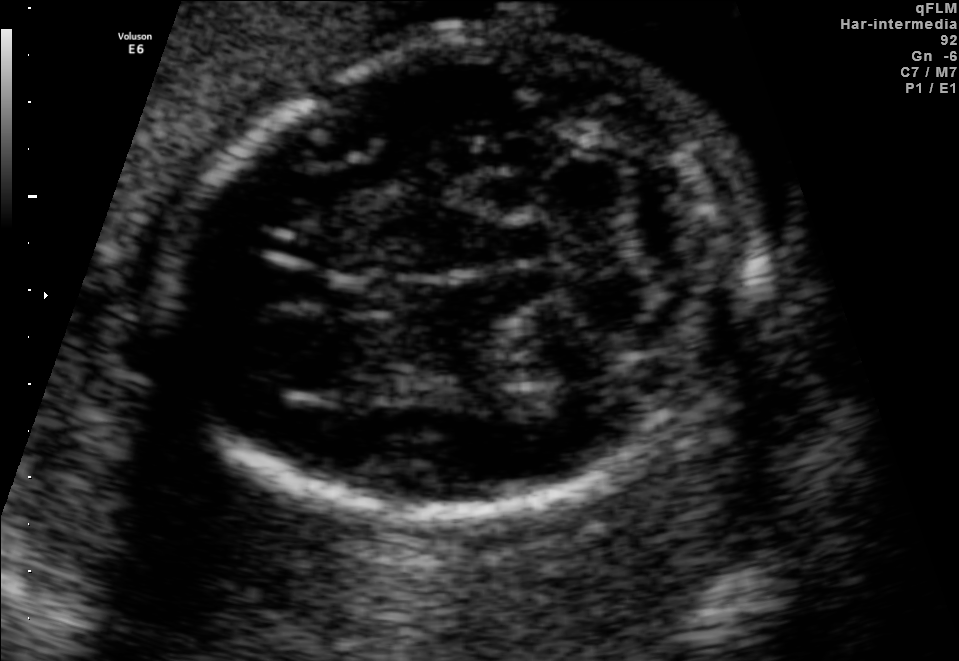
Fetal brain, trans-cerebellum plane. Locate the fetal head.

Head: [180,38,749,517]